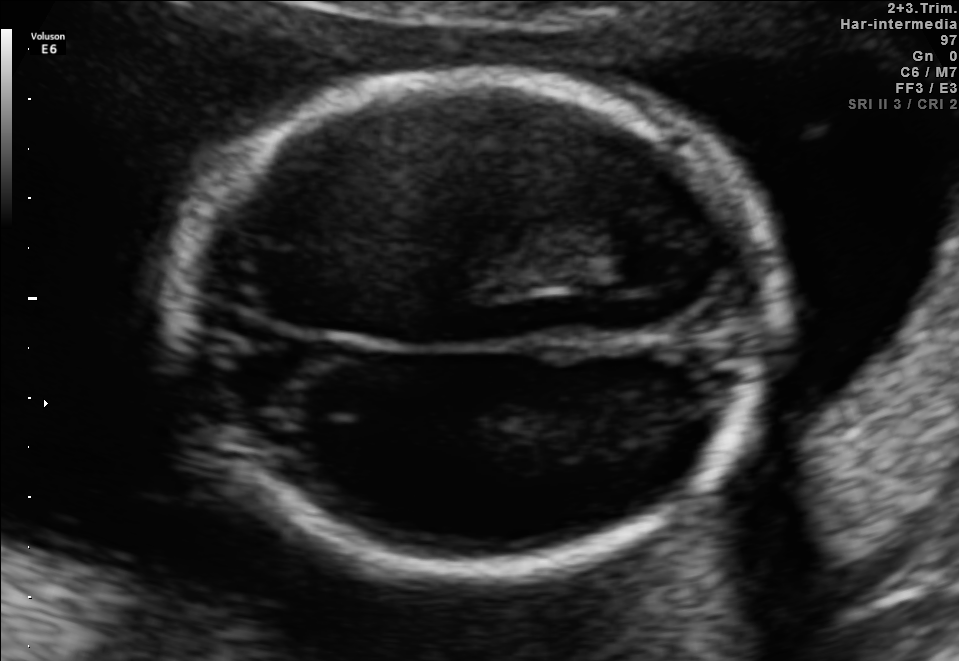
Fetal brain, trans-thalamic plane. Give [x1,y1,x2,y2] bounding boxes for each visible structure among: fetal head, CSP, LV.

Head: [175,79,780,574]